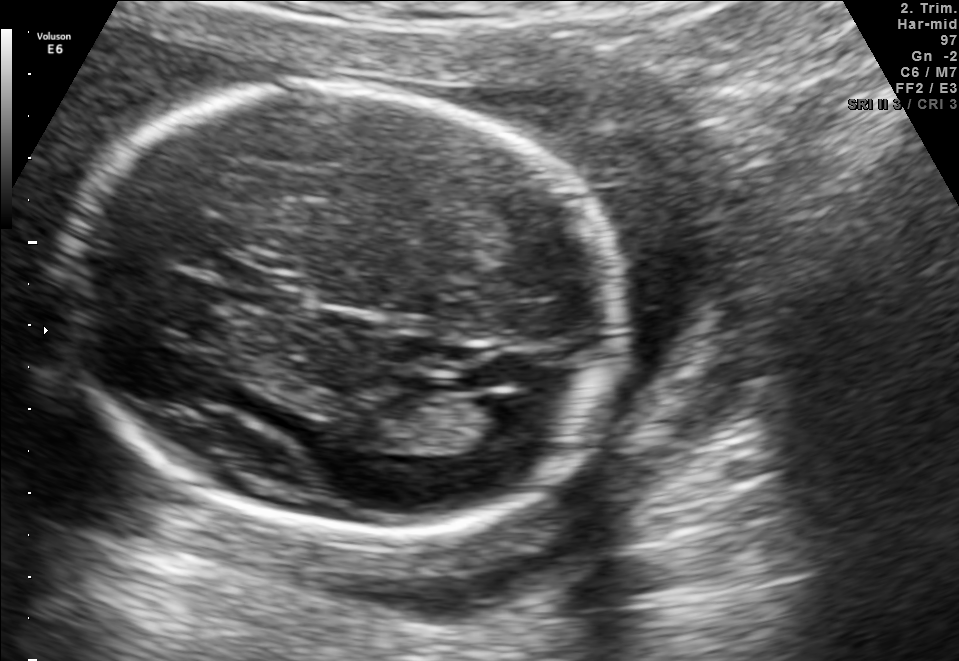
Fetal brain, trans-ventricular plane. Locate the fetal head and, if visible, the cavum septum pellucidum (CSP) and lateral ventricle (LV). Give bounding boxes as [x1,y1,x2,y2].

Head: [50,75,633,540]
CSP: [229,265,305,315]
Lateral ventricle: [478,388,558,443]